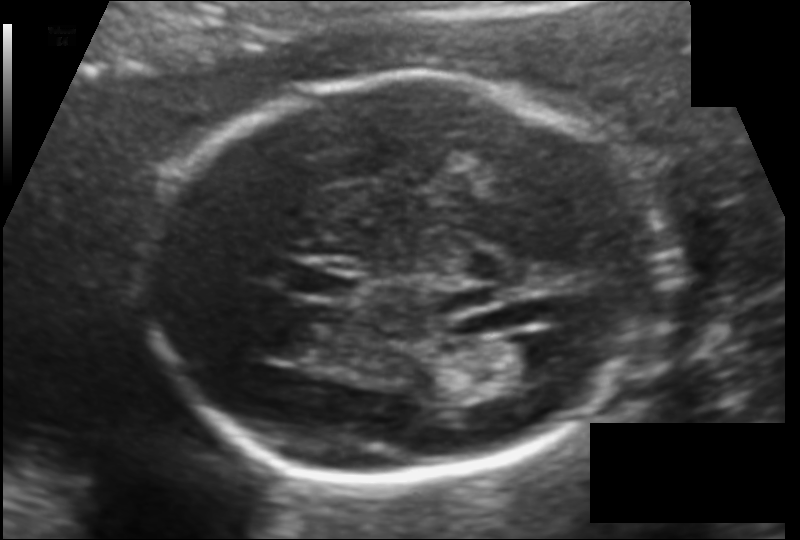
From this fetal ultrasound, estimate the head circumference (image width 95.9 mm).

Head circumference: 179.7 mm.